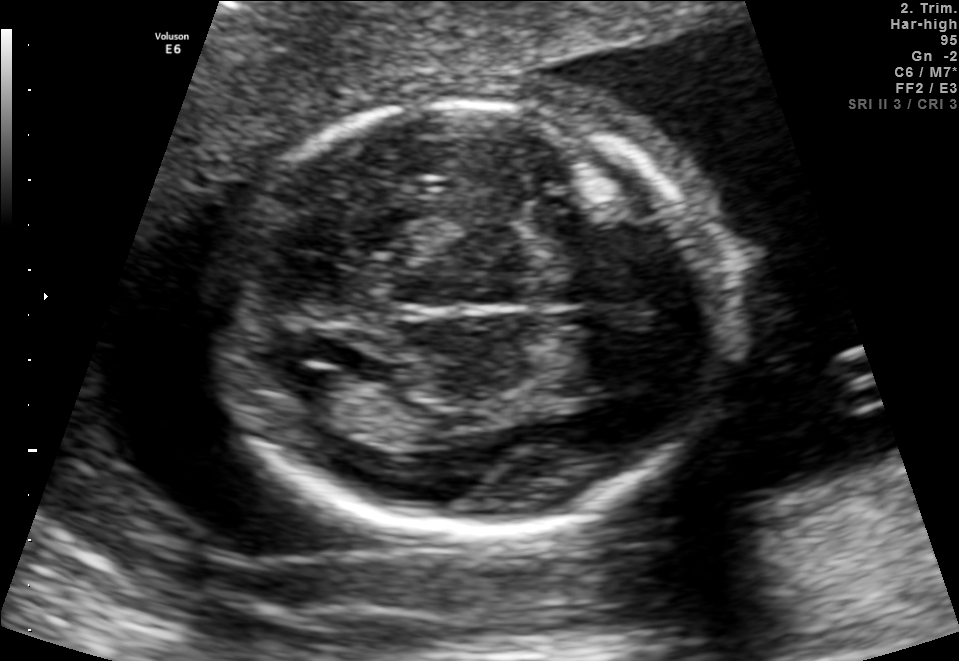
Fetal brain, trans-ventricular plane. Where is the fetal head?

Head bounding box: [203,92,726,543]